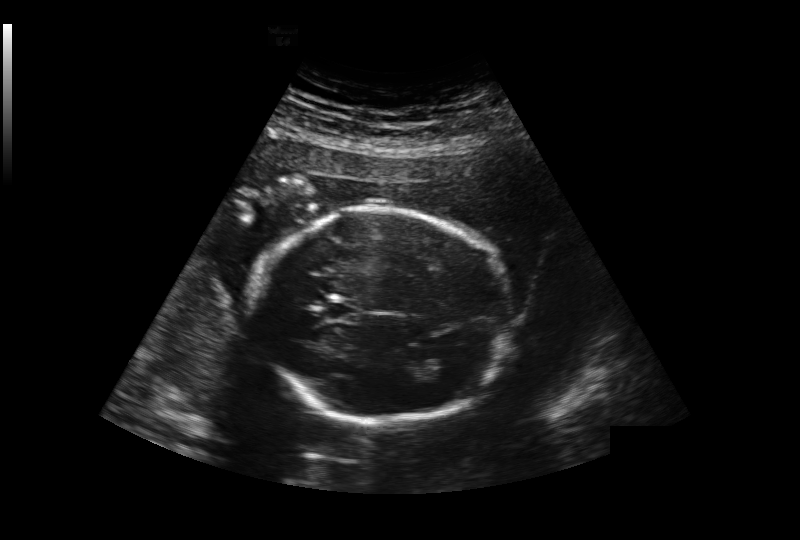
Fetal head ultrasound. Image width: 191.2 mm. Give [x1,y1,x2,y2] bounding boxes for each visible structure among: fetal head, CSP, LV.

Head: [252,208,511,421]
CSP: [327,302,358,321]